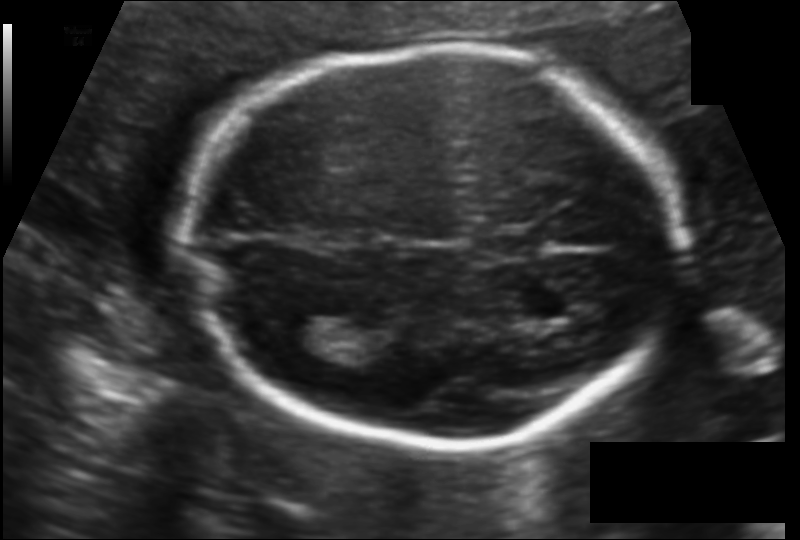
Fetal head ultrasound. Image width: 99.4 mm. Locate the lateral ventricle.

Lateral ventricle: [266,312,325,355]